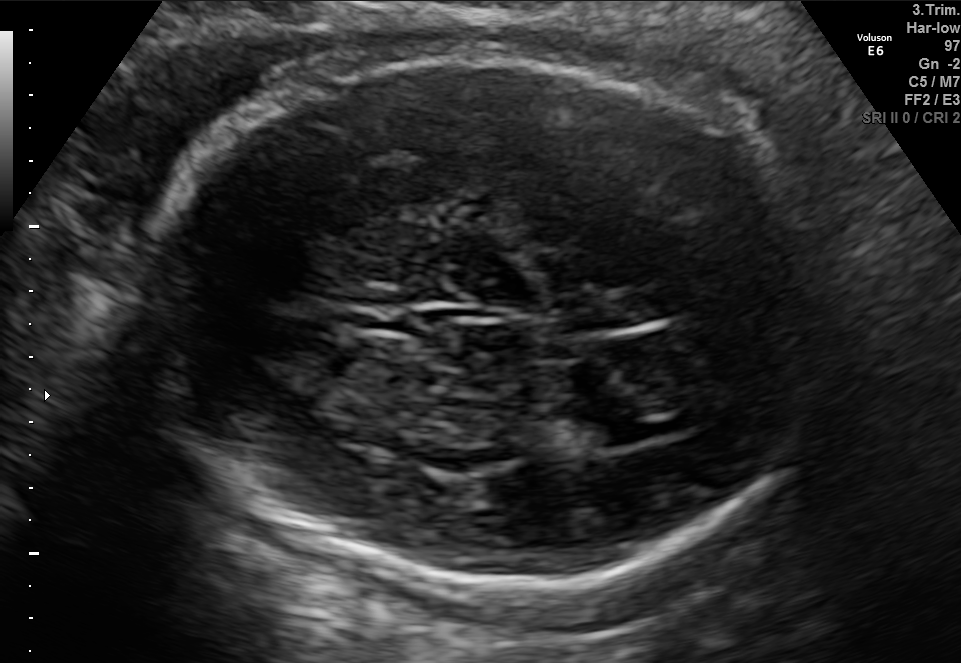
Identify the standard plane in this ultrasound image: fetal abdomen, fetal brain, fetal femur, fetal thorax, maternal cervix, or other. If it's fetal brain and one of the three standard brain planes (trans-thalamic, trans-cerebellum, trans-ventricular), name which.

Fetal brain (trans-ventricular plane)